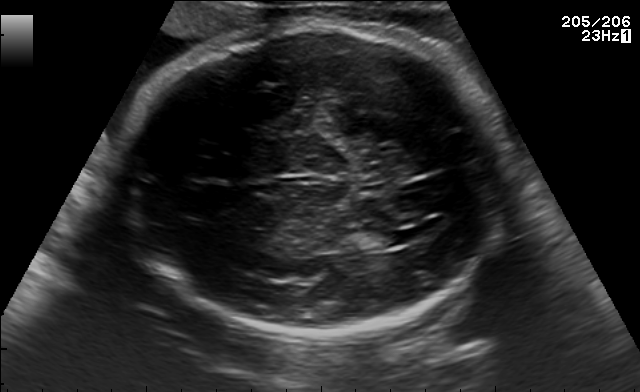
In this fetal brain, trans-ventricular plane, give bounding boxes for the head outline, cavum septum pellucidum (CSP), and lateral ventricle (LV), where visible.

Head: [123,24,511,338]